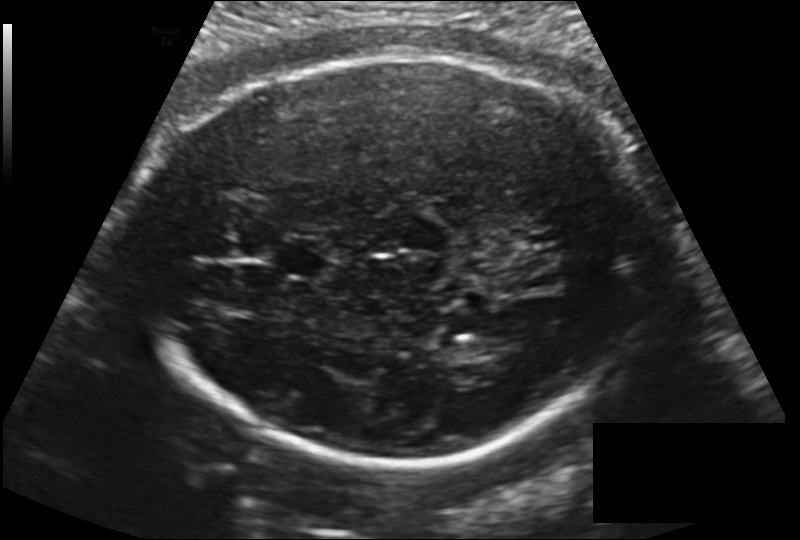
Measure the fetal head circumference shown in this ultrasound image. Image width: 144.8 mm.

Head circumference: 267.7 mm.